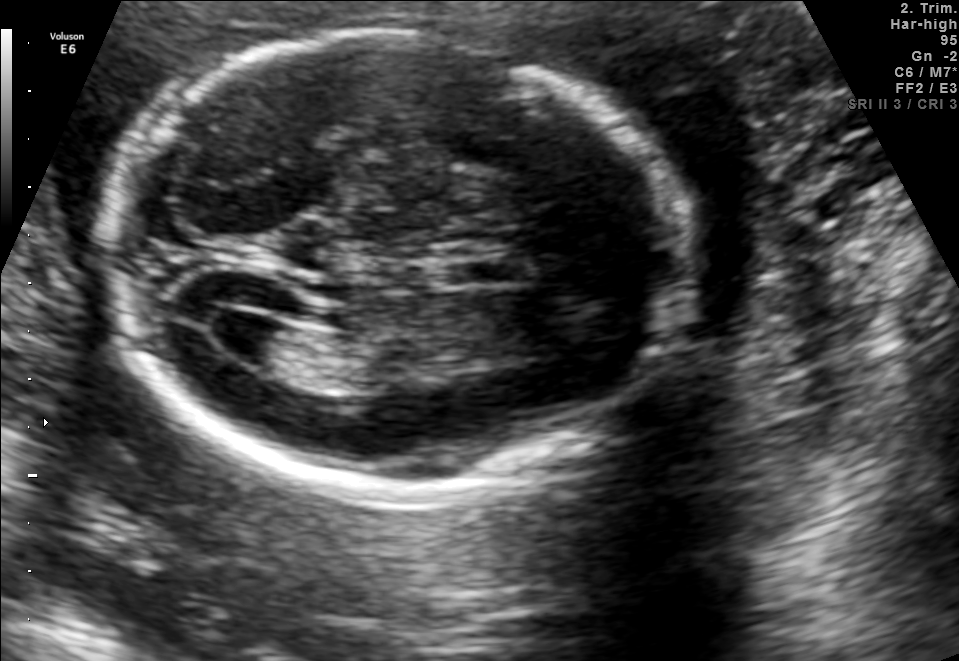
Fetal brain, trans-ventricular plane. Locate the lateral ventricle.

Lateral ventricle: [189,287,286,369]